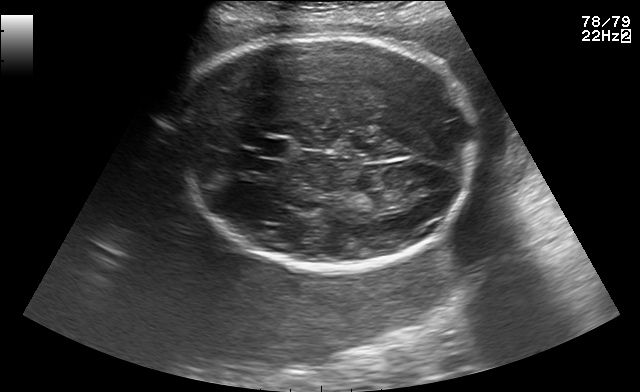
In this fetal brain, trans-thalamic plane, give bounding boxes for the head outline, cavum septum pellucidum (CSP), and lateral ventricle (LV), where visible.

Head: [173,33,481,271]
CSP: [253,136,291,160]